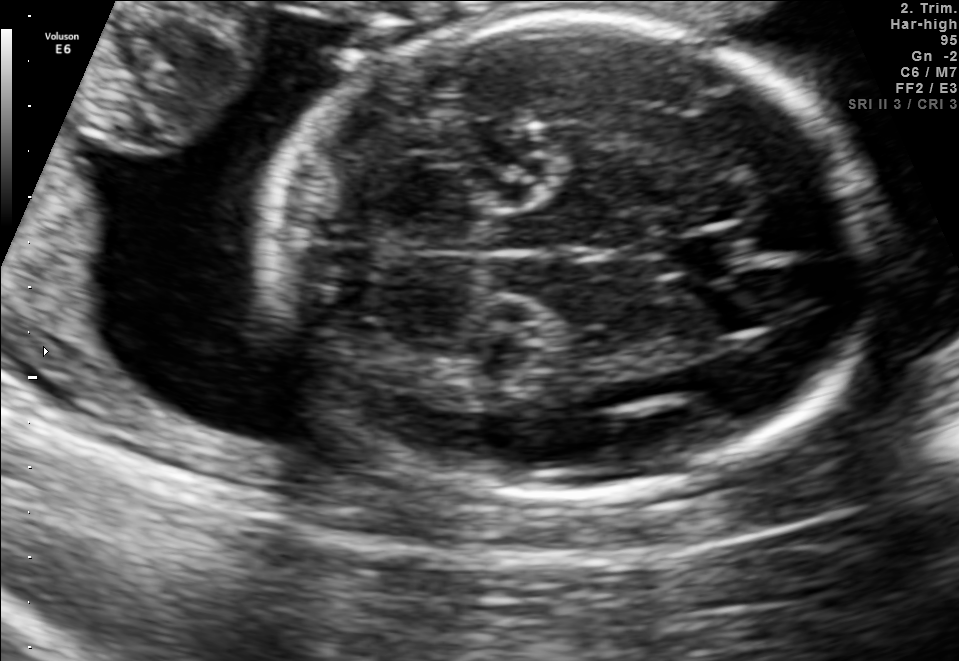
Fetal brain, trans-cerebellum plane. Where is the fetal head?

Head bounding box: [264,14,865,495]